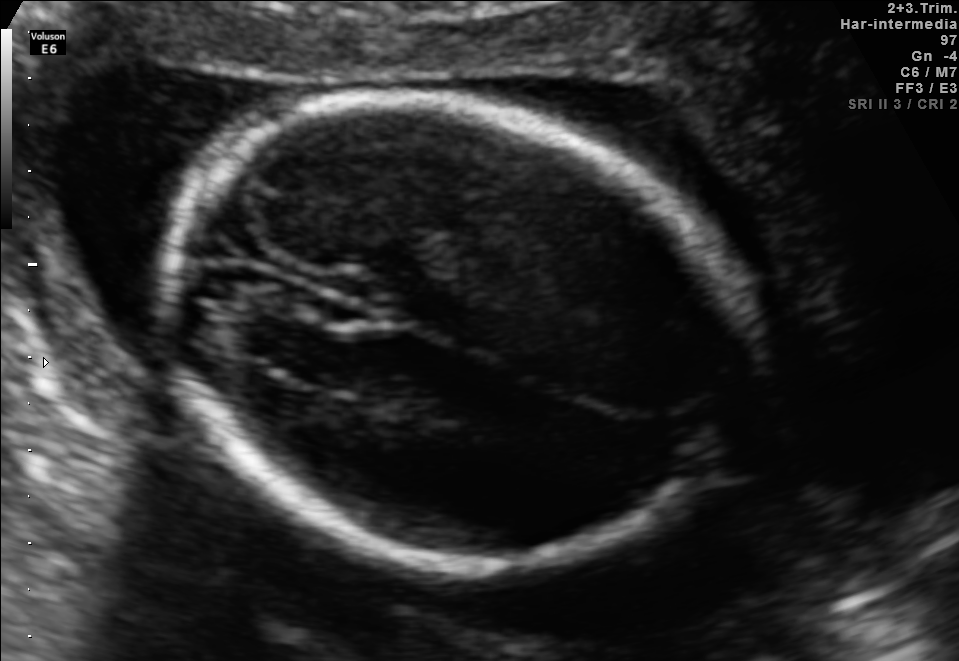
In this fetal brain, trans-thalamic plane, give the bounding box of the fetal head.

[157,103,754,562]